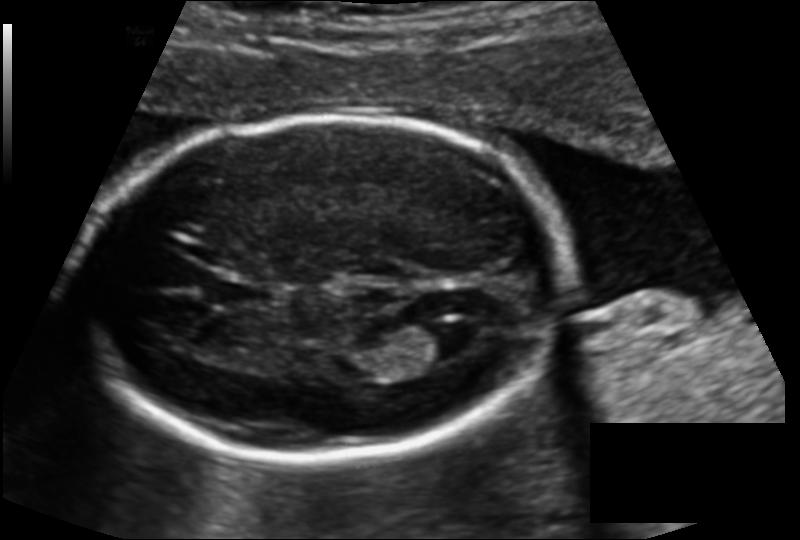
Estimate the fetal head circumference from this 2D ultrasound.

Head circumference: 183.1 mm (image width 109.1 mm).